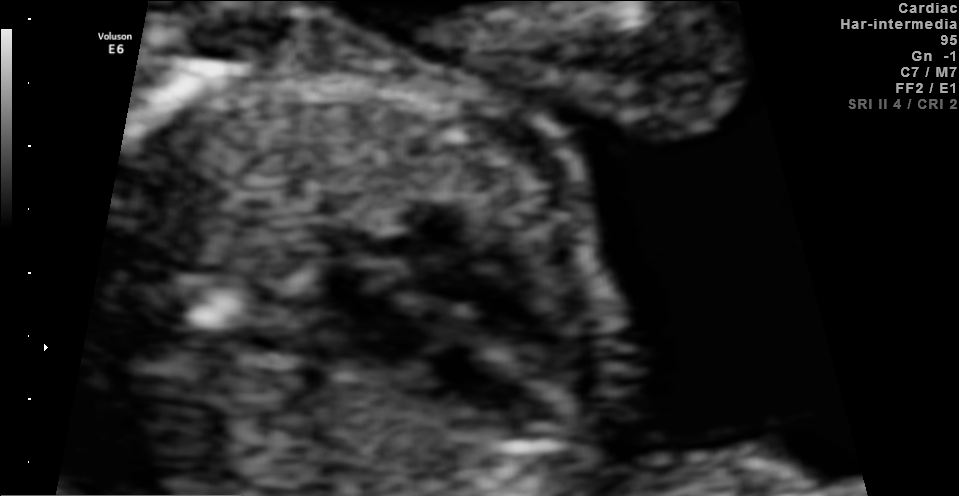
Classify this ultrasound image as one of these — fetal abdomen, fetal brain, fetal femur, fetal thorax, maternal cervix, or other. If it's fetal brain and one of the three standard brain planes (trans-thalamic, trans-cerebellum, trans-ventricular), name which.

Fetal thorax